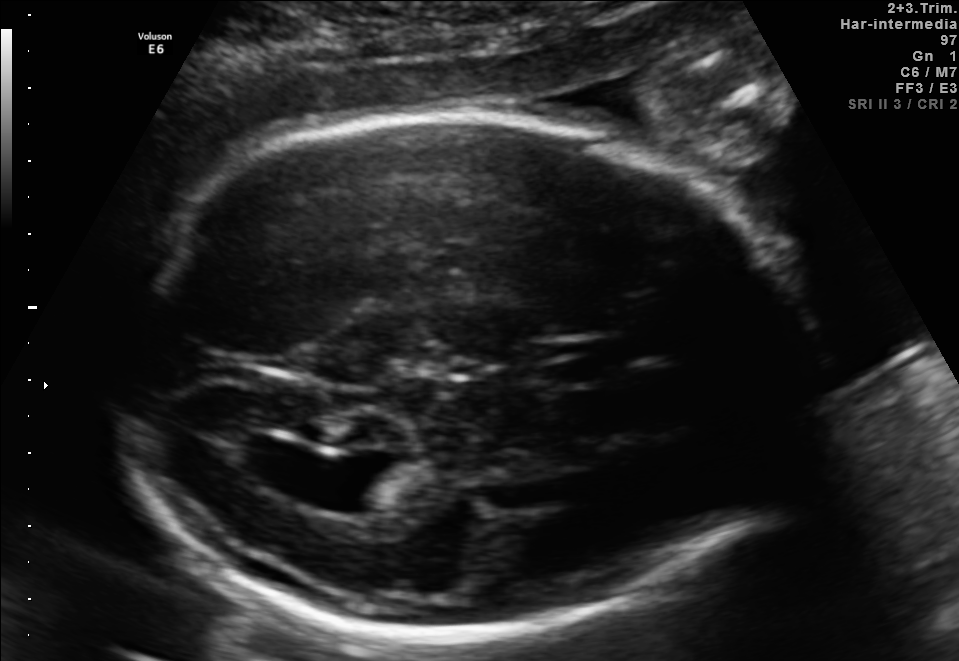
In this fetal brain, trans-ventricular plane, give bounding boxes for the head outline, cavum septum pellucidum (CSP), and lateral ventricle (LV), where visible.

Head: [85,107,826,646]
Lateral ventricle: [291,451,385,514]